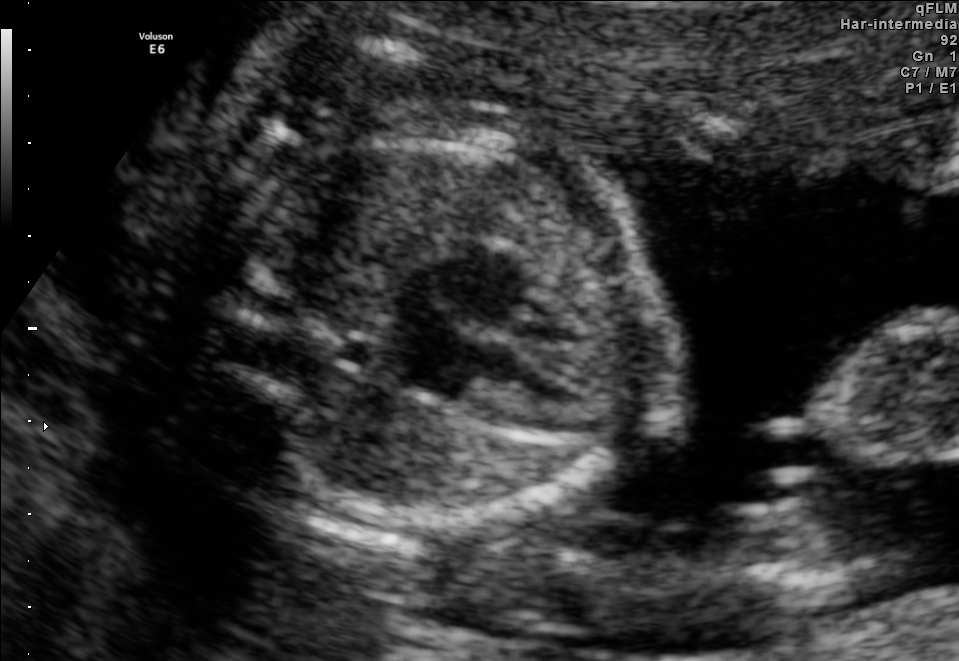
This is a 2D ultrasound frame. Does it show fetal abdomen, fetal brain, fetal femur, fetal thorax, maternal cervix, or other? If it's fetal brain and one of the three standard brain planes (trans-thalamic, trans-cerebellum, trans-ventricular), name which.

Fetal thorax